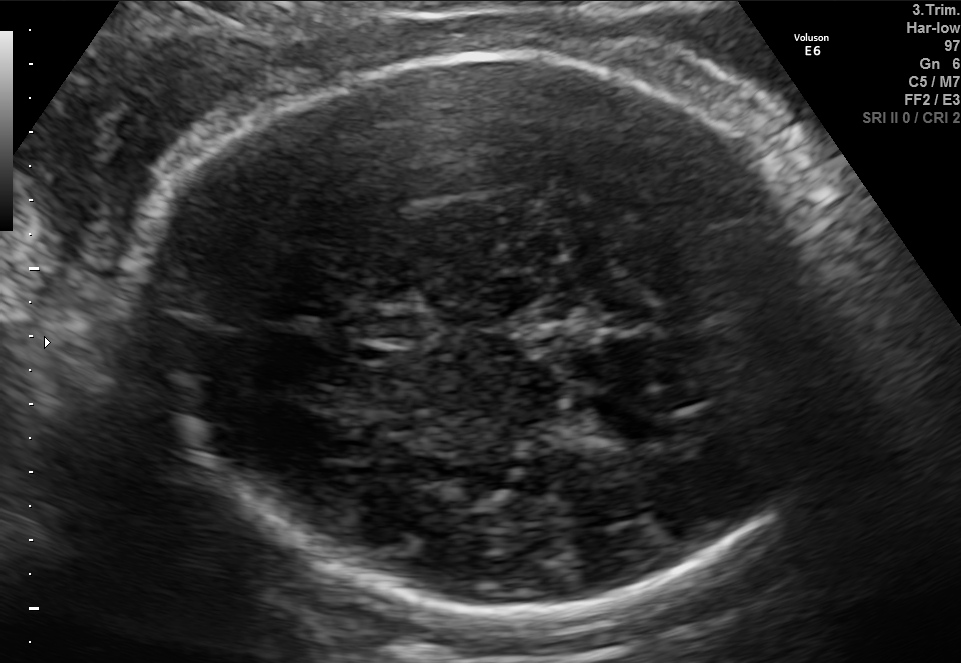
Fetal brain, trans-thalamic plane. Locate the fetal head.

Head: [133,52,846,615]